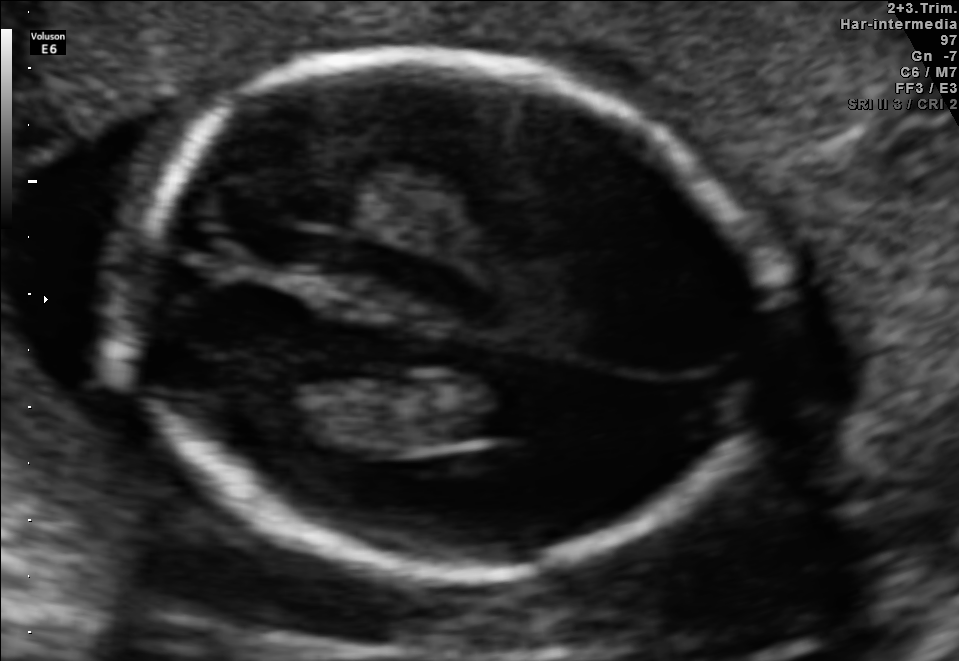
Fetal brain, trans-ventricular plane. Locate the fetal head.

Head: [91,42,796,591]